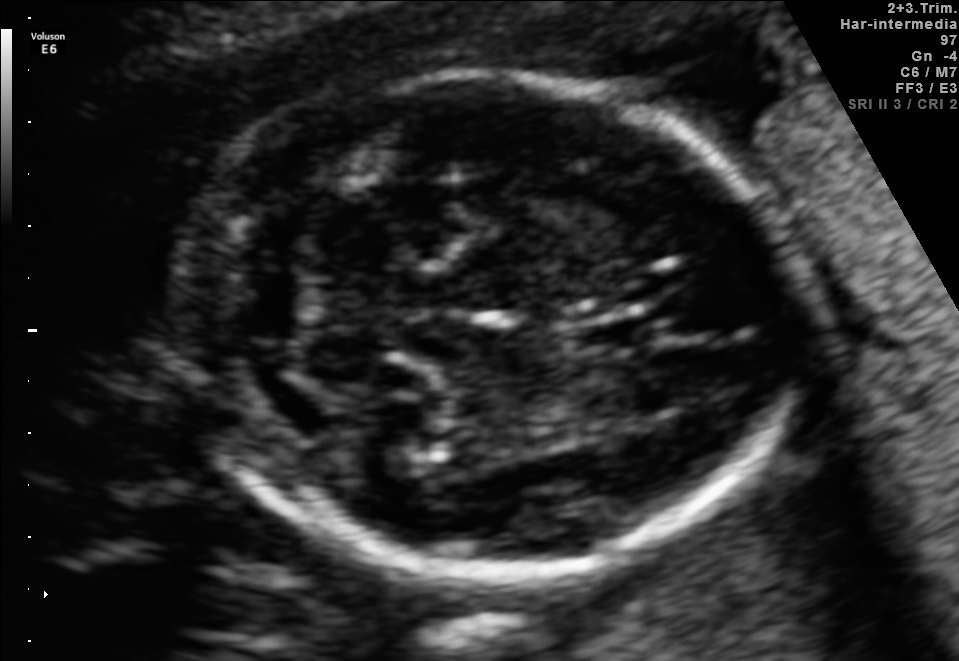
In this fetal brain, trans-cerebellum plane, give the bounding box of the fetal head.

[177,73,788,574]